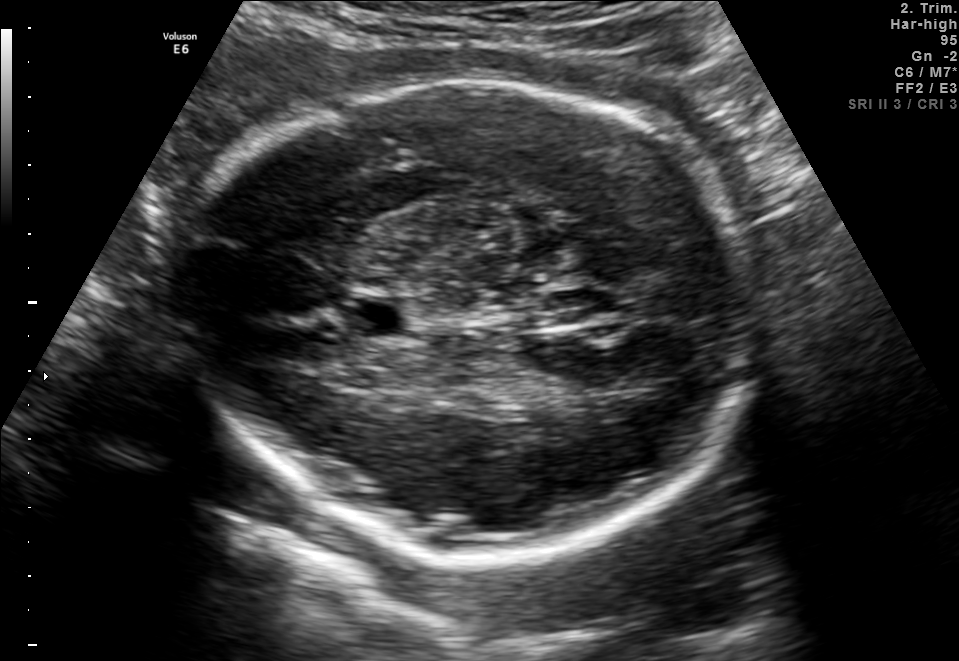
This is a 2D ultrasound frame. Does it show fetal abdomen, fetal brain, fetal femur, fetal thorax, maternal cervix, or other? If it's fetal brain and one of the three standard brain planes (trans-thalamic, trans-cerebellum, trans-ventricular), name which.

Fetal brain (trans-thalamic plane)